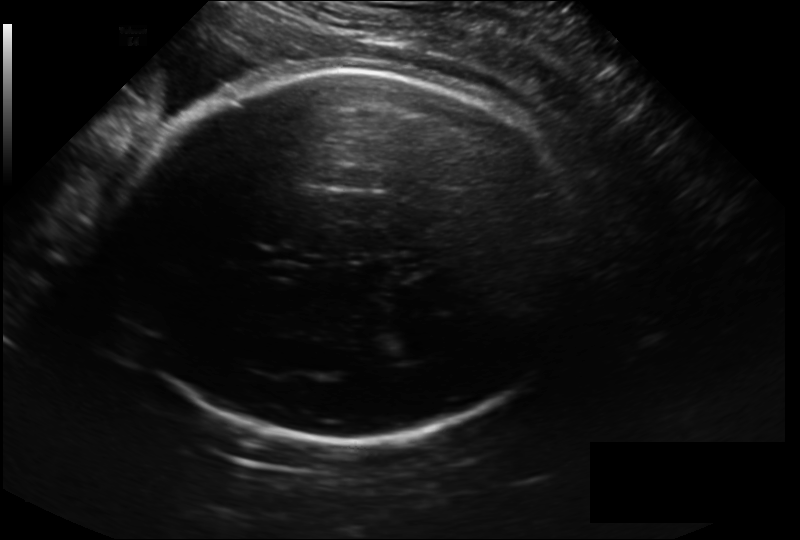
Fetal head ultrasound. Image width: 182.1 mm. Locate the fetal head.

Head: [116,70,582,442]